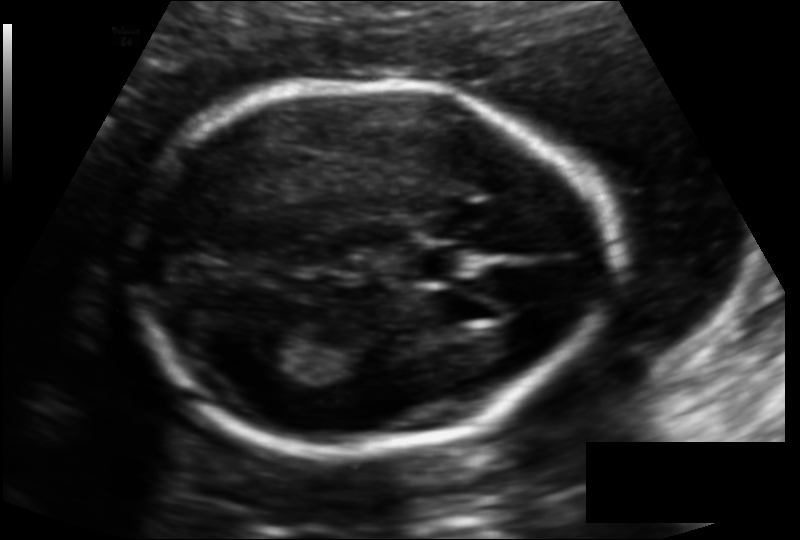
What is the fetal head circumference? Image width is 96.8 mm.

171.3 mm